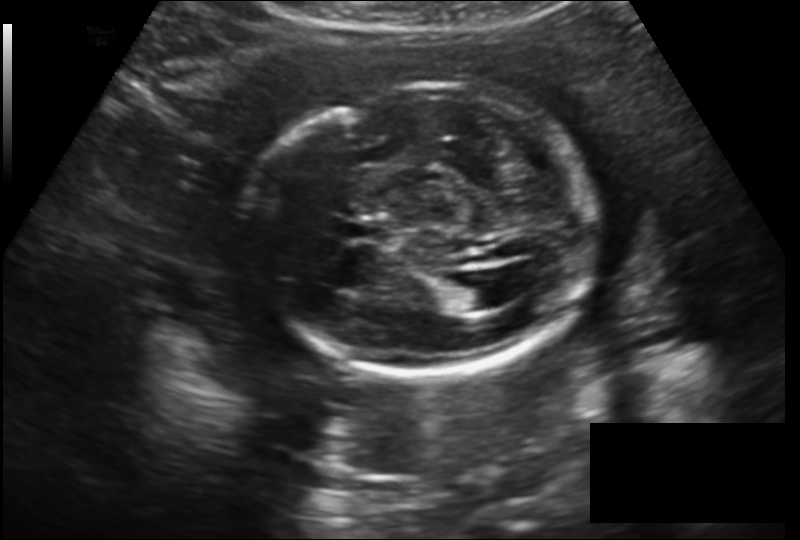
Fetal head ultrasound. Image width: 145.7 mm. Locate the lateral ventricle.

Lateral ventricle: [449,278,499,312]